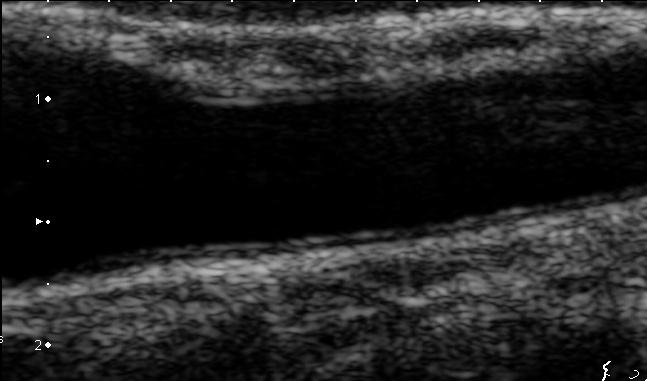
Which standard ultrasound plane is shown: fetal abdomen, fetal brain, fetal femur, fetal thorax, maternal cervix, or other? If it's fetal brain and one of the three standard brain planes (trans-thalamic, trans-cerebellum, trans-ventricular), name which.

Other